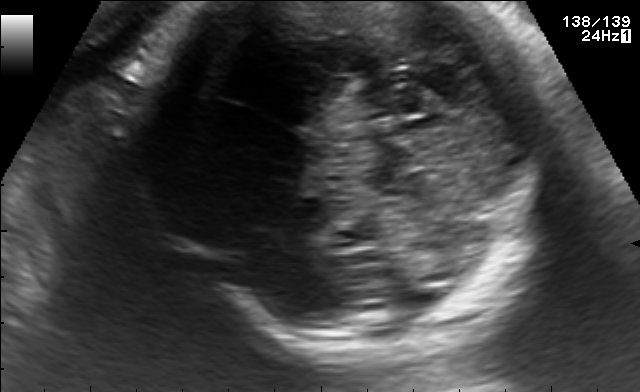
Fetal brain, trans-cerebellum plane. Locate the fetal head and, if visible, the cavum septum pellucidum (CSP) and lateral ventricle (LV). Give bounding boxes as [x1,y1,x2,y2].

Head: [159,1,551,350]